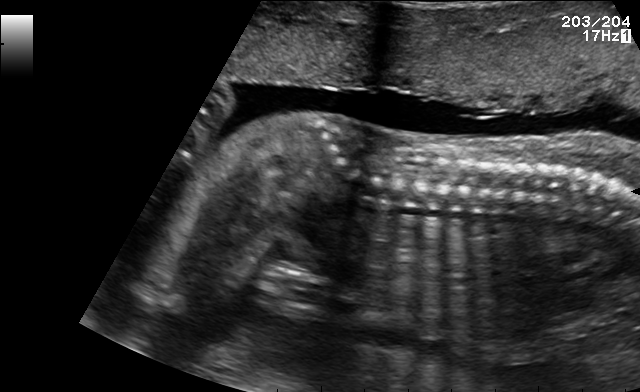
Which standard ultrasound plane is shown: fetal abdomen, fetal brain, fetal femur, fetal thorax, maternal cervix, or other? If it's fetal brain and one of the three standard brain planes (trans-thalamic, trans-cerebellum, trans-ventricular), name which.

Other